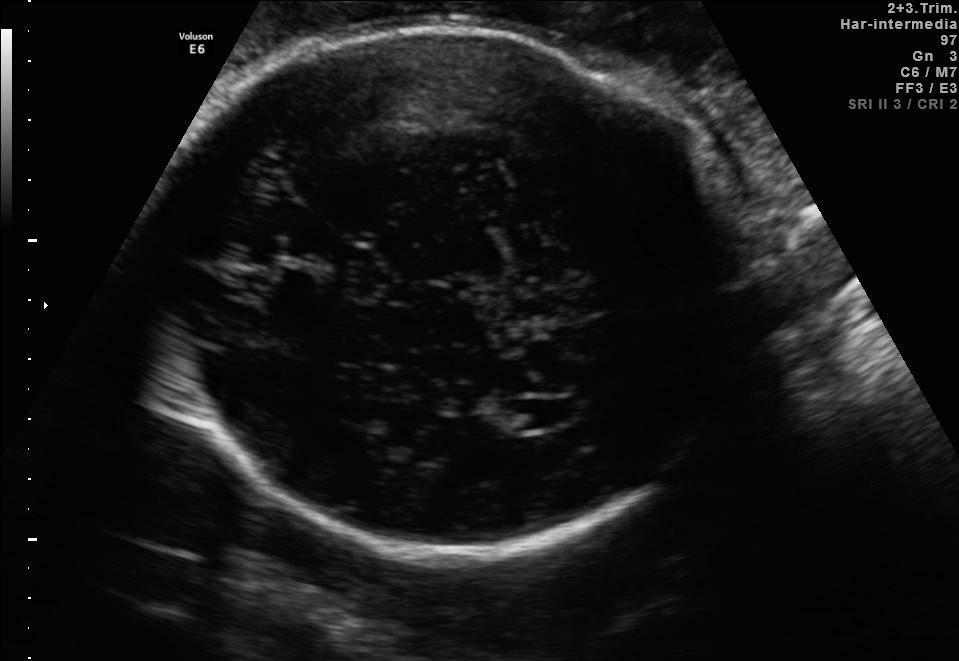
In this fetal brain, trans-ventricular plane, give bounding boxes for the head outline, cavum septum pellucidum (CSP), and lateral ventricle (LV), where visible.

Head: [147,22,762,559]
Lateral ventricle: [510,389,584,431]